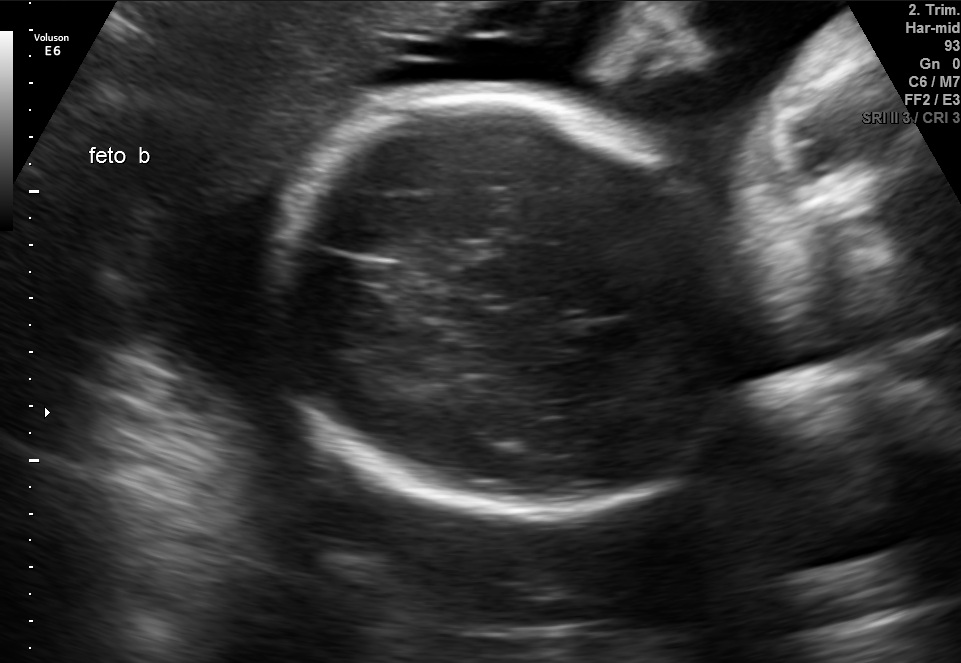
Fetal brain, trans-thalamic plane. Where is the fetal head?

Head bounding box: [272,95,752,520]